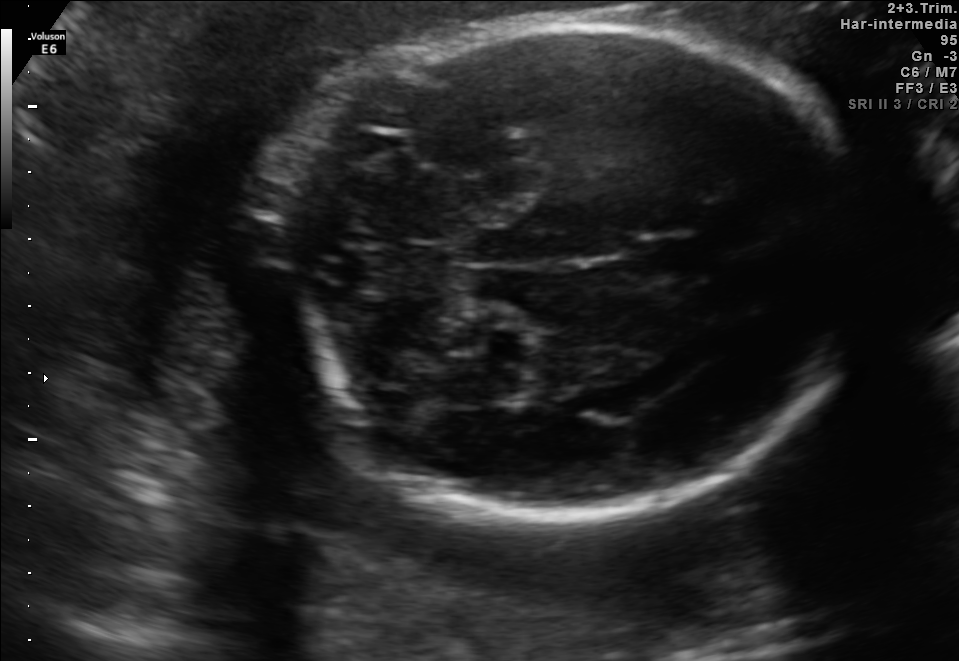
Fetal brain, trans-cerebellum plane. Give [x1,y1,x2,y2] bounding boxes for each visible structure among: fetal head, CSP, LV.

Head: [252,23,867,522]
CSP: [631,227,709,285]